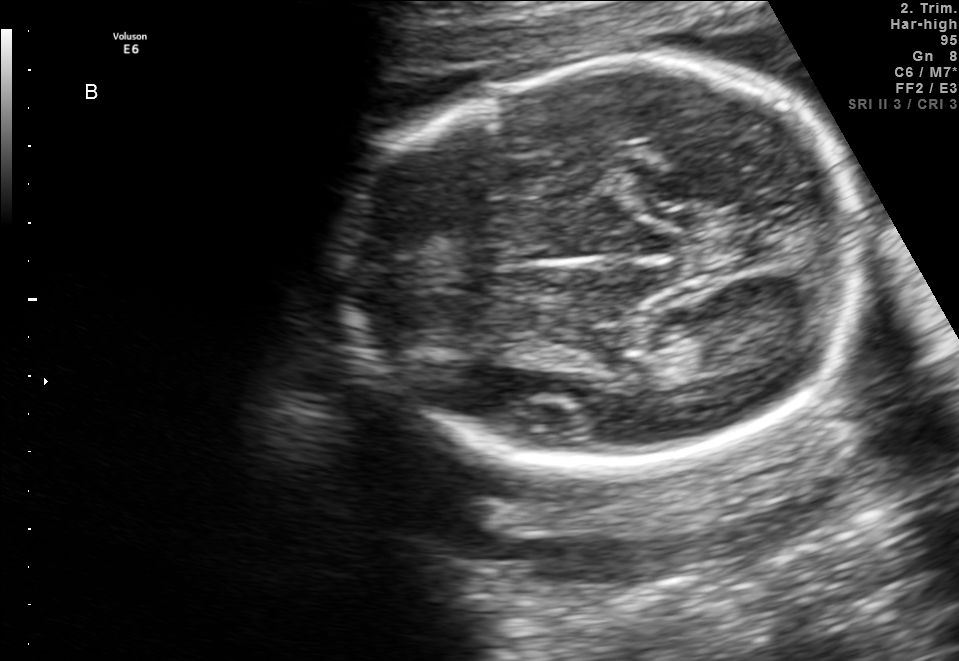
Fetal brain, trans-thalamic plane. Locate the fetal head and, if visible, the cavum septum pellucidum (CSP) and lateral ventricle (LV). Give bounding boxes as [x1,y1,x2,y2].

Head: [333,66,870,463]
Lateral ventricle: [651,308,757,383]